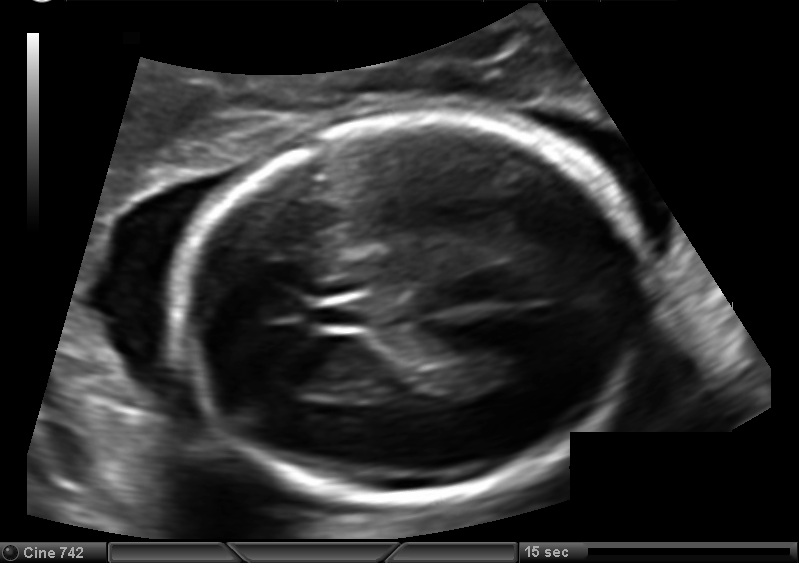
Fetal head ultrasound. Image width: 101.4 mm. Where is the fetal head?

Head bounding box: [178,114,636,502]